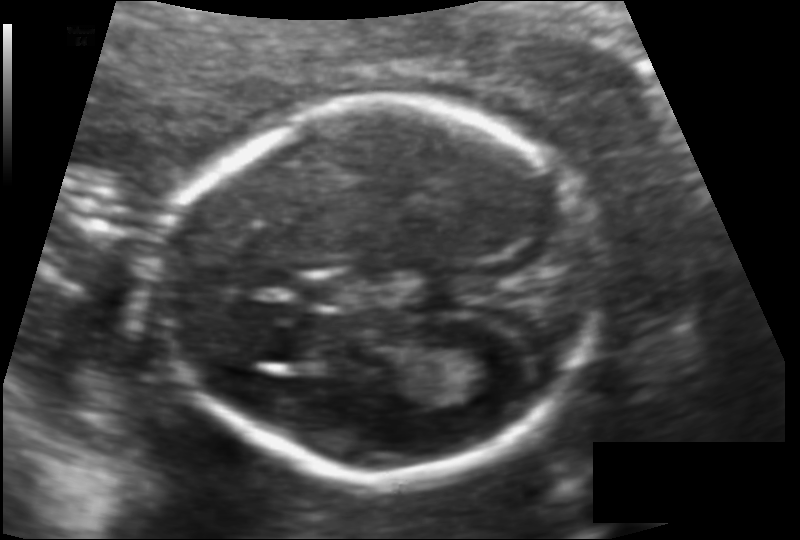
In this fetal head ultrasound, give bounding boxes for the head outline, cavum septum pellucidum (CSP), and lateral ventricle (LV), where visible. Image width: 90.5 mm.

Head: [160,105,600,478]
CSP: [295,276,357,307]
Lateral ventricle: [454,341,537,401]